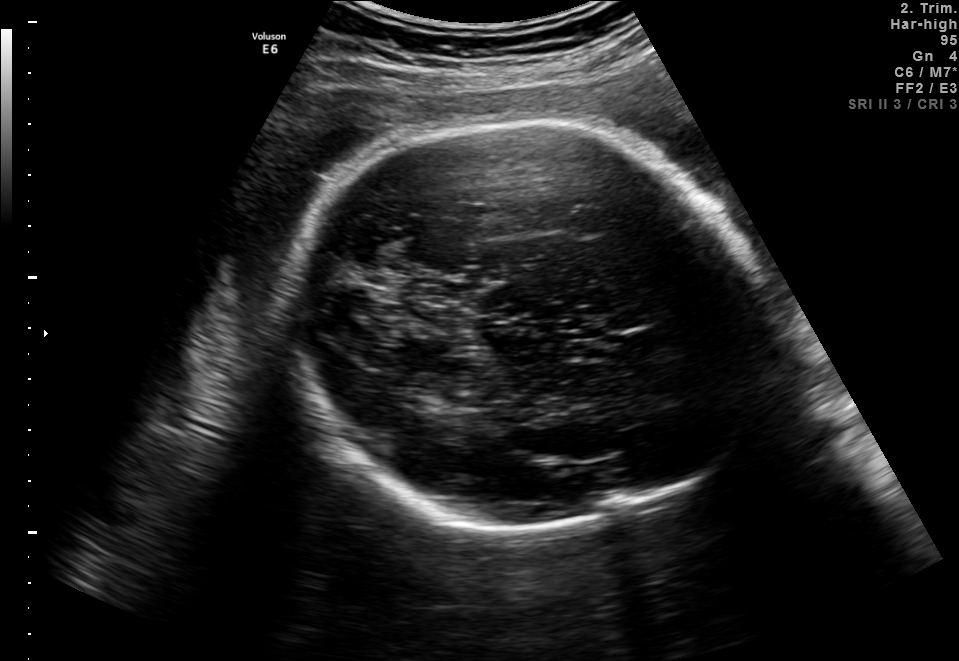
Fetal brain, trans-thalamic plane. Give [x1,y1,x2,y2] bounding boxes for each visible structure among: fetal head, CSP, LV.

Head: [292,116,763,533]